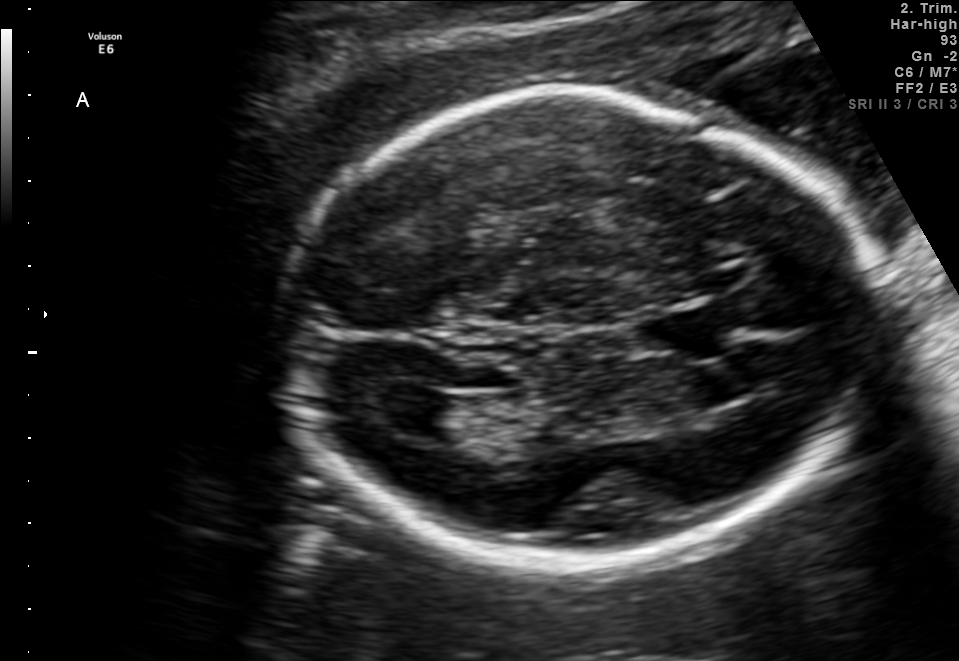
Fetal brain, trans-ventricular plane. Give [x1,y1,x2,y2] bounding boxes for each visible structure among: fetal head, CSP, LV.

Head: [271,82,896,581]
CSP: [630,309,702,354]
Lateral ventricle: [375,384,465,443]